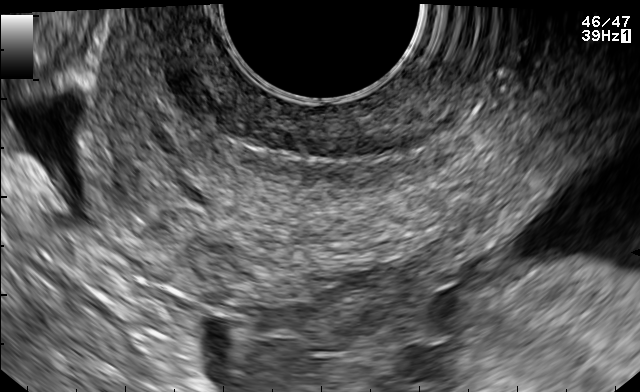
Identify the standard plane in this ultrasound image: fetal abdomen, fetal brain, fetal femur, fetal thorax, maternal cervix, or other. If it's fetal brain and one of the three standard brain planes (trans-thalamic, trans-cerebellum, trans-ventricular), name which.

Maternal cervix